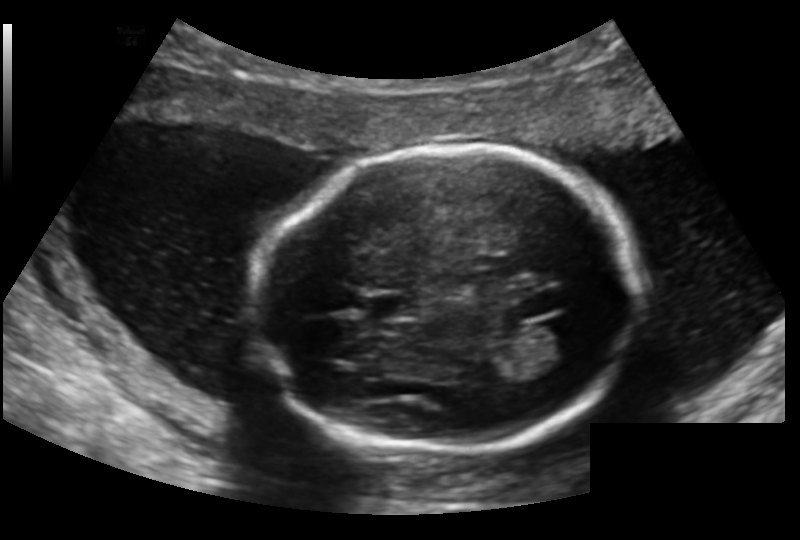
Fetal head ultrasound. Image width: 127.4 mm. Locate the fetal head.

Head: [254,146,638,453]